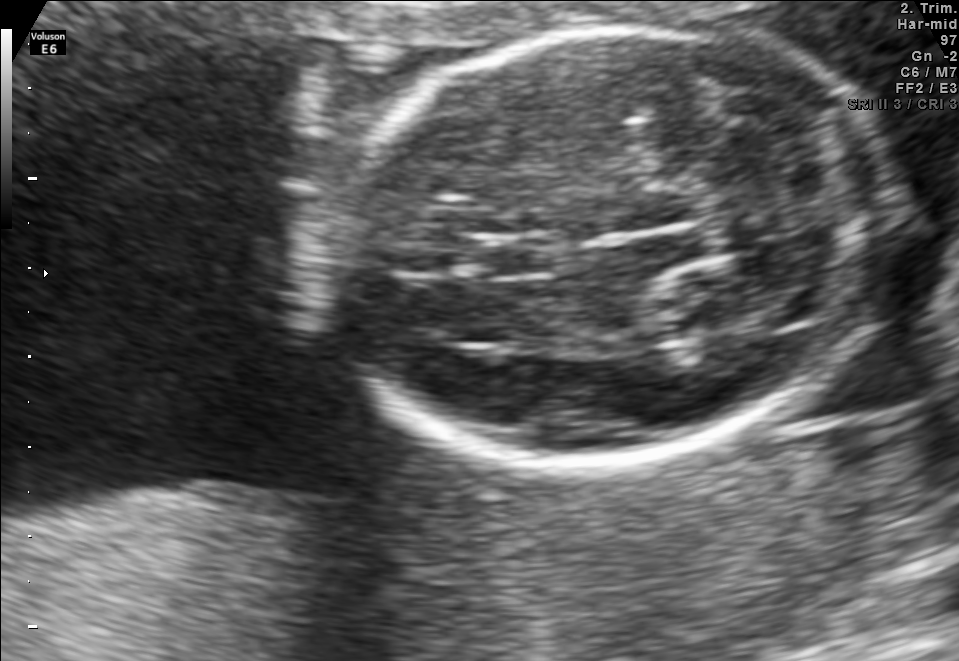
Fetal brain, trans-thalamic plane. Where is the cavum septum pellucidum?

CSP bounding box: [475,236,559,276]